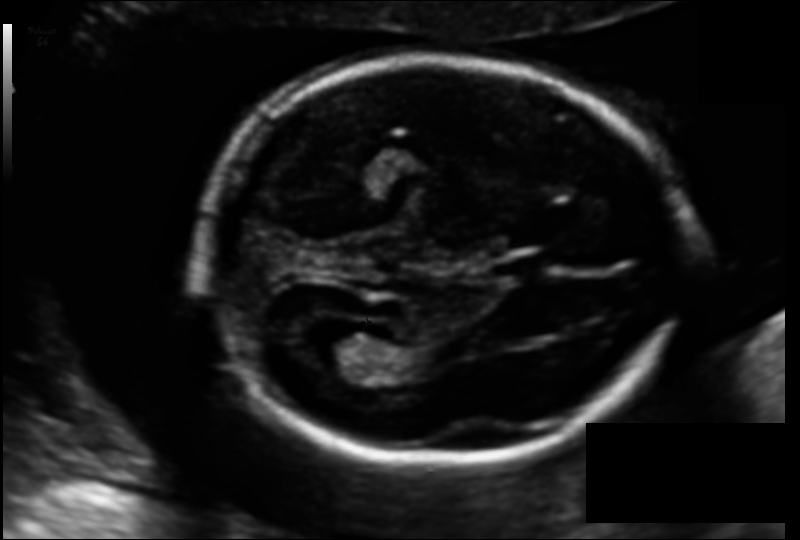
Fetal head ultrasound. Image width: 97.9 mm. Locate the cavum septum pellucidum.

CSP: [492,251,548,286]